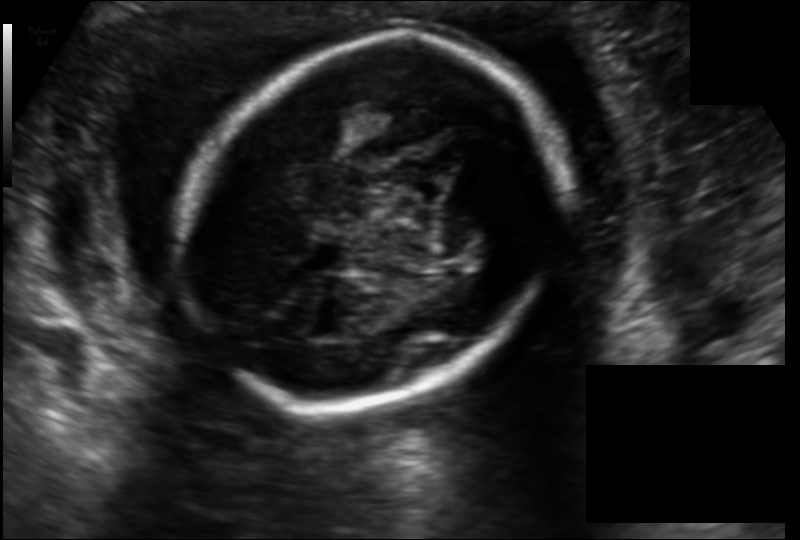
Fetal head ultrasound. Image width: 112.8 mm. Give [x1,y1,x2,y2] bounding boxes for each visible structure among: fetal head, CSP, LV.

Head: [187,35,560,408]